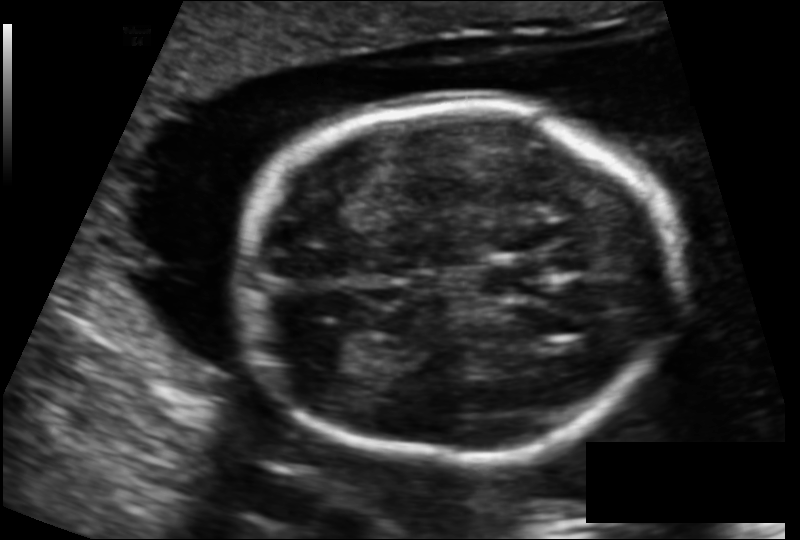
Estimate the fetal head circumference from this 2D ultrasound. Image width: 104.4 mm.

Head circumference: 166.7 mm.